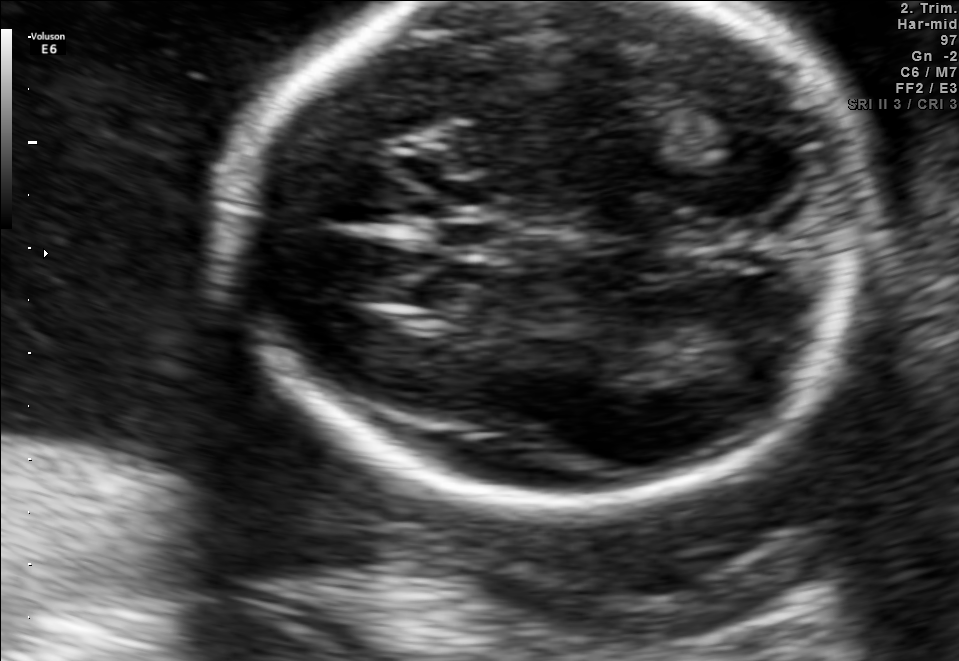
Fetal brain, trans-thalamic plane. Locate the fetal head and, if visible, the cavum septum pellucidum (CSP) and lateral ventricle (LV). Give bounding boxes as [x1,y1,x2,y2].

Head: [222,2,867,503]
CSP: [436,221,504,252]